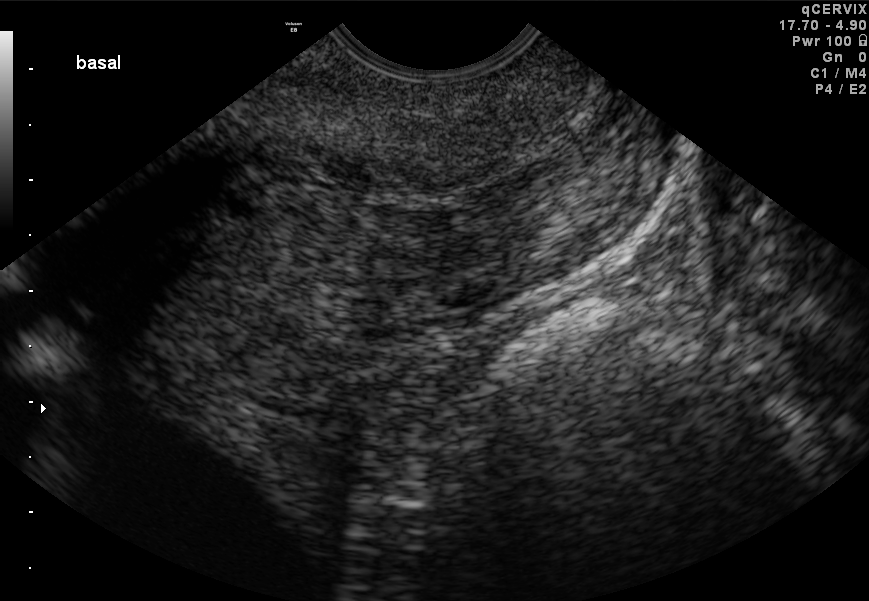
This is a 2D ultrasound frame. Does it show fetal abdomen, fetal brain, fetal femur, fetal thorax, maternal cervix, or other? If it's fetal brain and one of the three standard brain planes (trans-thalamic, trans-cerebellum, trans-ventricular), name which.

Maternal cervix